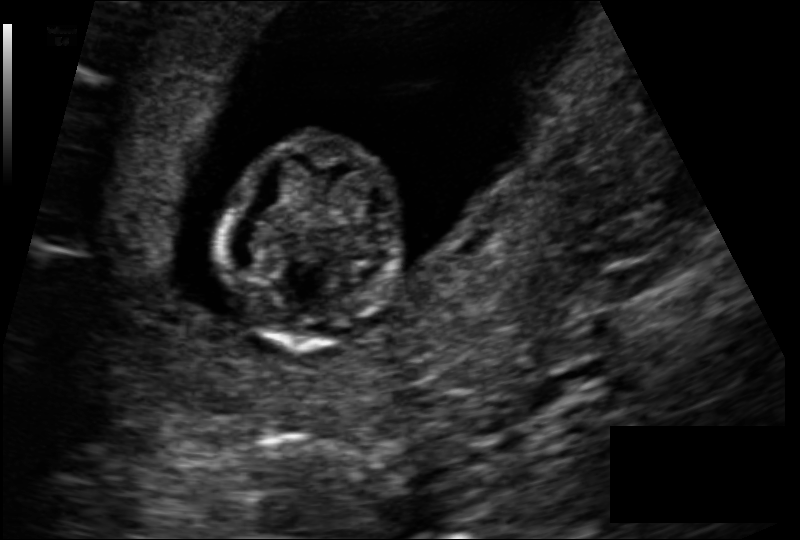
Estimate the fetal head circumference from this 2D ultrasound. Image width: 90.6 mm.

Head circumference: 75.2 mm.